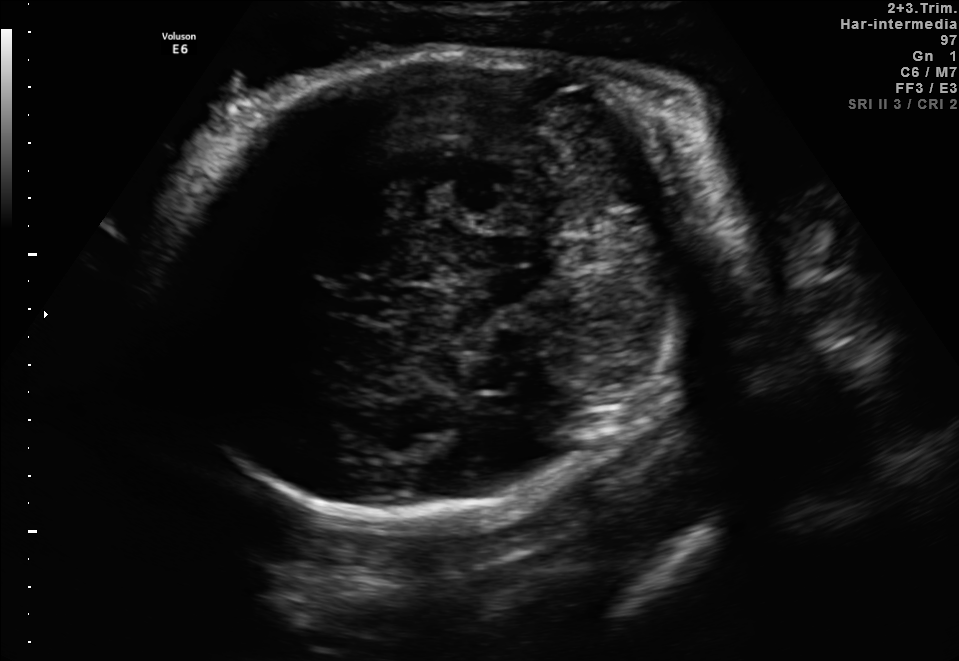
Fetal brain, trans-thalamic plane. Locate the fetal head.

Head: [161,53,686,528]